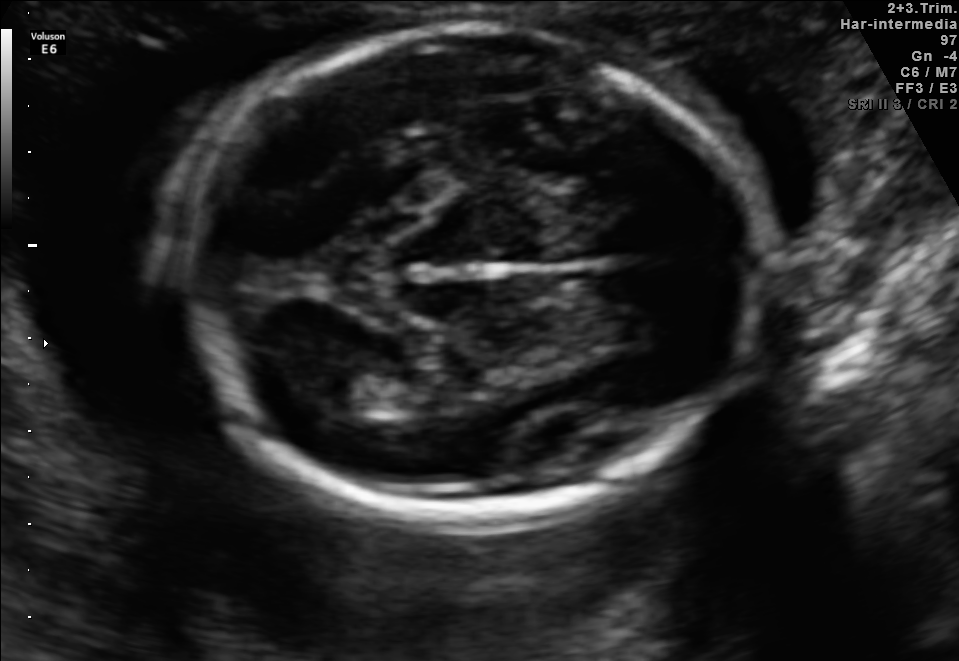
Fetal brain, trans-thalamic plane. Where is the fetal head?

Head bounding box: [183,27,768,518]